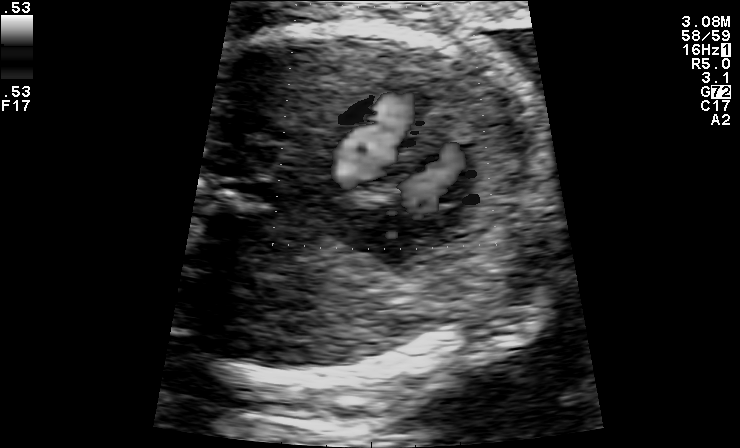
Identify the standard plane in this ultrasound image: fetal abdomen, fetal brain, fetal femur, fetal thorax, maternal cervix, or other. If it's fetal brain and one of the three standard brain planes (trans-thalamic, trans-cerebellum, trans-ventricular), name which.

Other